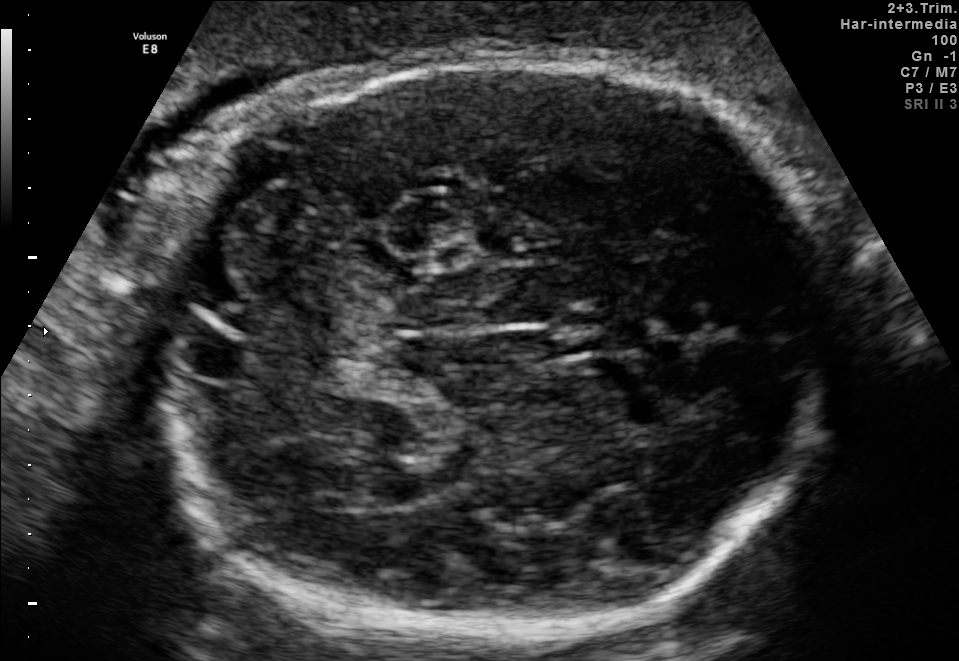
In this fetal brain, trans-cerebellum plane, give bounding boxes for the head outline, cavum septum pellucidum (CSP), and lateral ventricle (LV), where visible.

Head: [155,57,834,638]
CSP: [572,304,651,356]